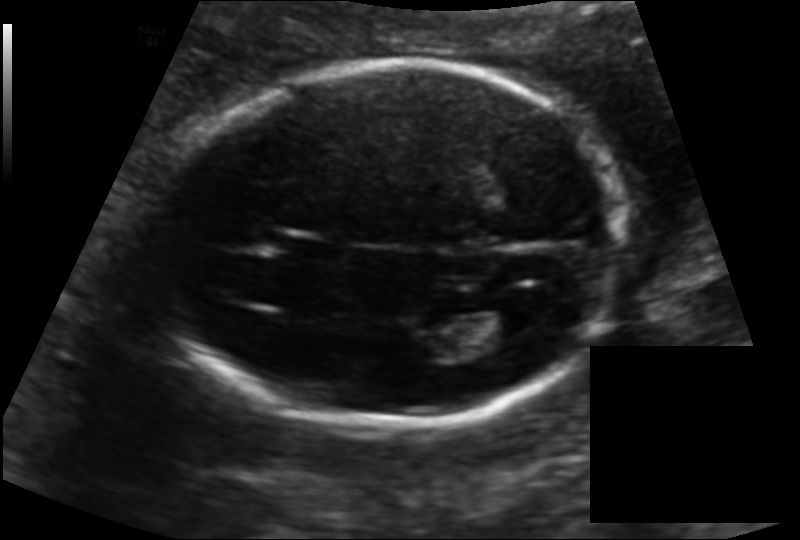
Fetal head ultrasound. Image width: 110.8 mm. Locate the fetal head and, if visible, the cavum septum pellucidum (CSP) and lateral ventricle (LV). Give bounding boxes as [x1,y1,x2,y2].

Head: [163,64,619,426]
CSP: [266,227,336,266]
Lateral ventricle: [457,287,544,352]